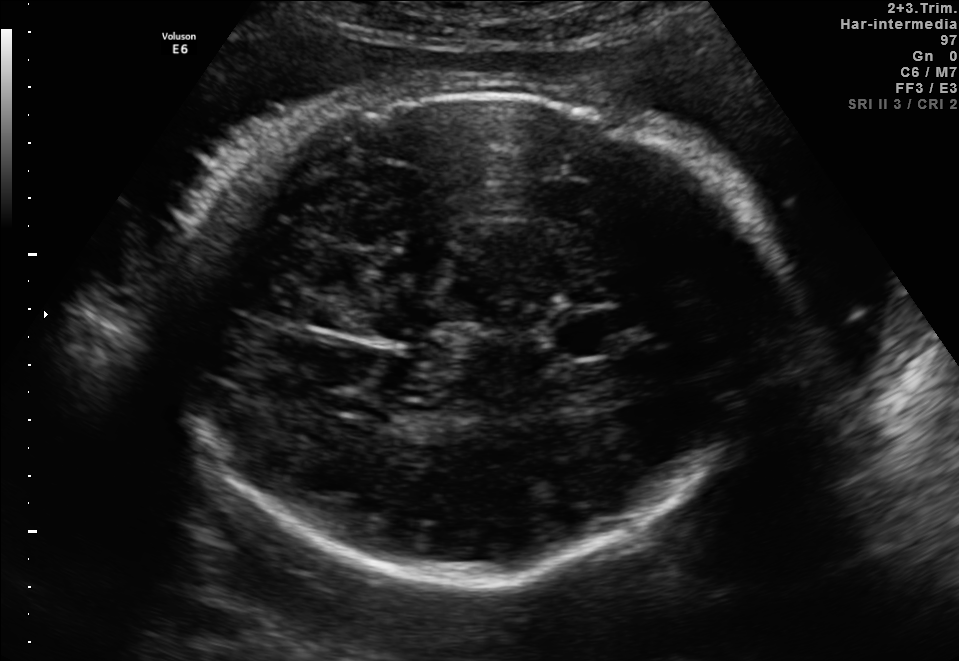
Fetal brain, trans-thalamic plane. Give [x1,y1,x2,y2] bounding boxes for each visible structure among: fetal head, CSP, LV.

Head: [157,90,776,583]
CSP: [554,303,628,359]
Lateral ventricle: [314,385,387,425]